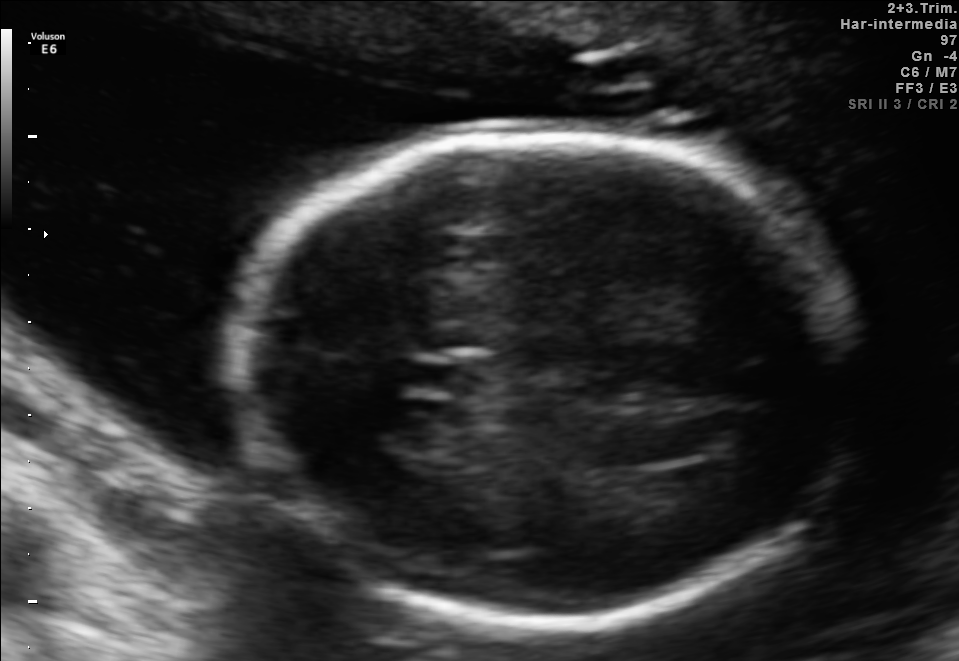
In this fetal brain, trans-thalamic plane, give the bounding box of the fetal head.

[239,135,850,620]